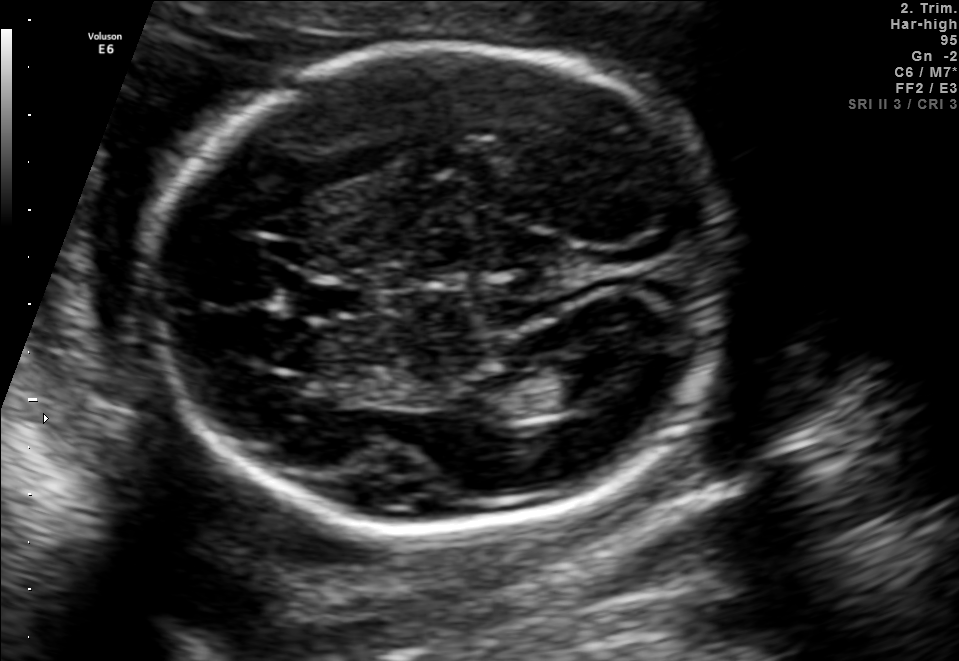
In this fetal brain, trans-ventricular plane, give the bounding box of the lateral ventricle.

[536,343,641,416]